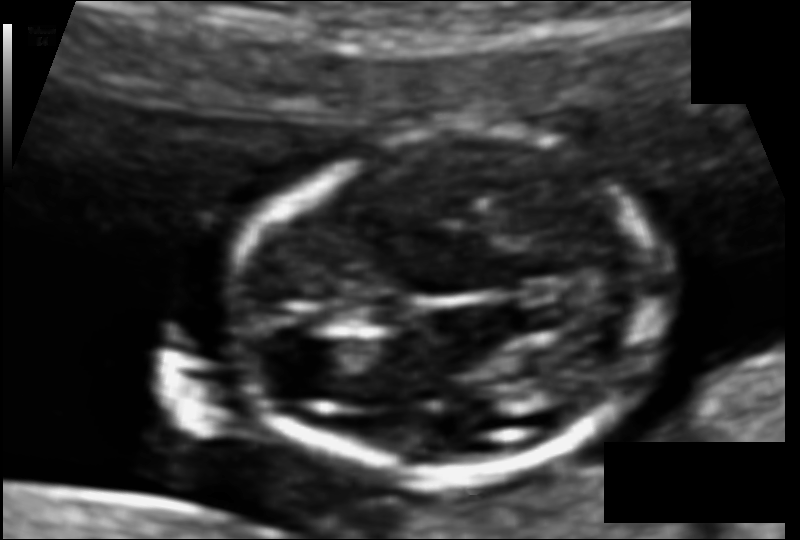
Fetal head ultrasound. Image width: 60.3 mm. Locate the fetal head.

Head: [232,132,665,473]